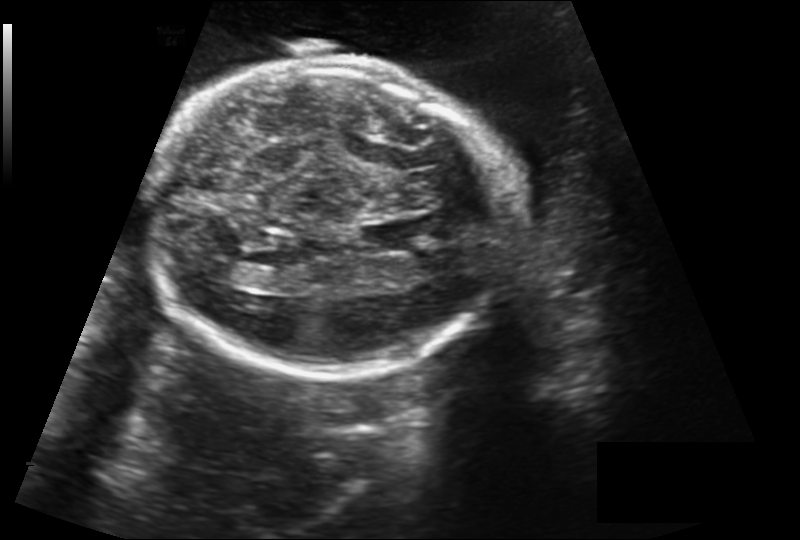
Estimate the fetal head circumference from this 2D ultrasound.

Head circumference: 231.6 mm (image width 169.6 mm).